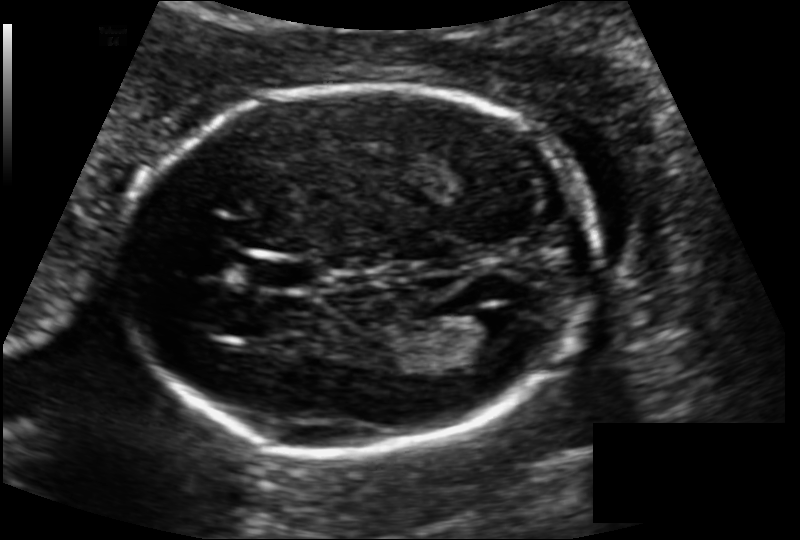
Measure the fetal head circumference shown in this ultrasound image. Image width: 99.0 mm.

Head circumference: 170.1 mm.